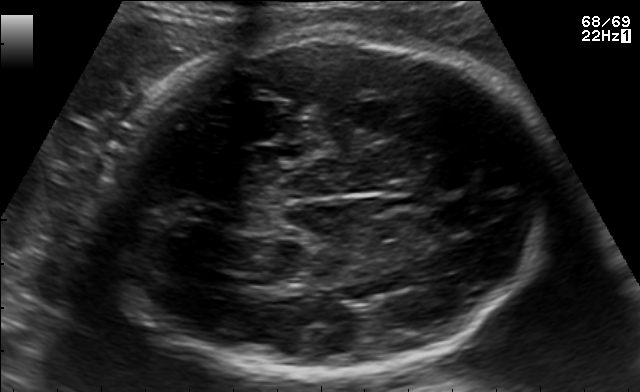
Fetal brain, trans-thalamic plane. Locate the fetal head.

Head: [102,32,550,379]